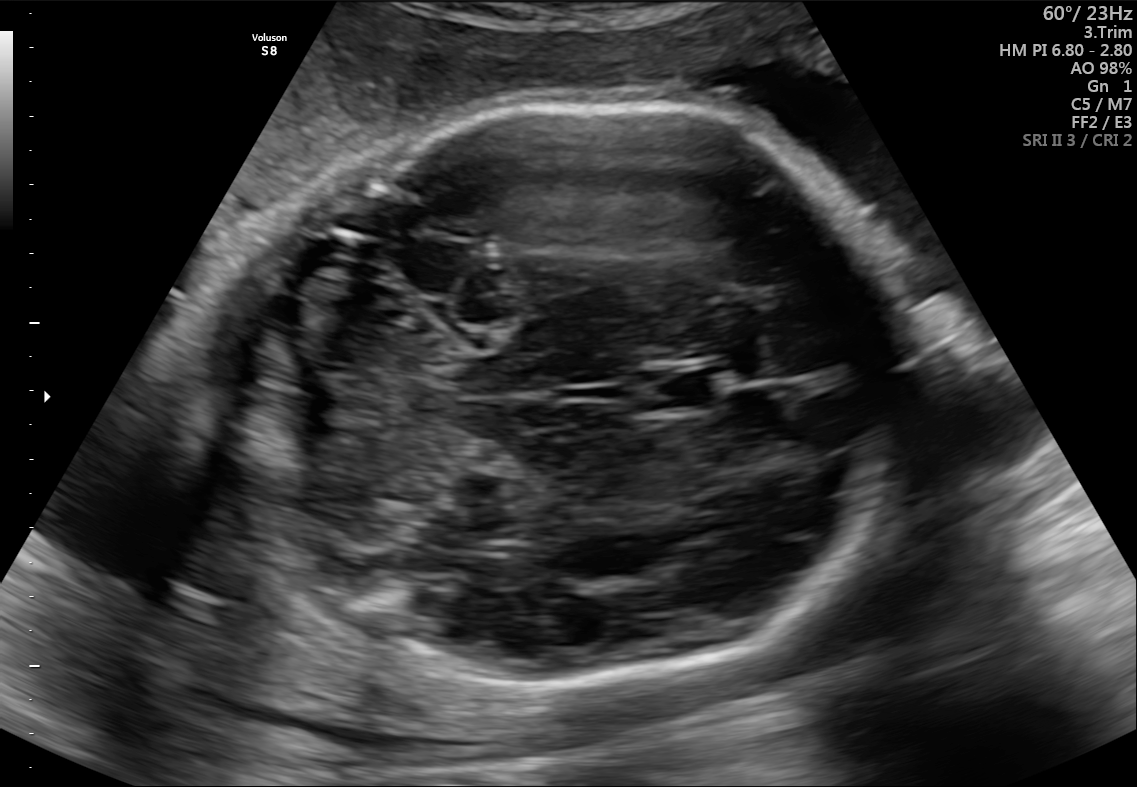
In this fetal brain, trans-cerebellum plane, give the bounding box of the cavum septum pellucidum.

[634,361,725,419]